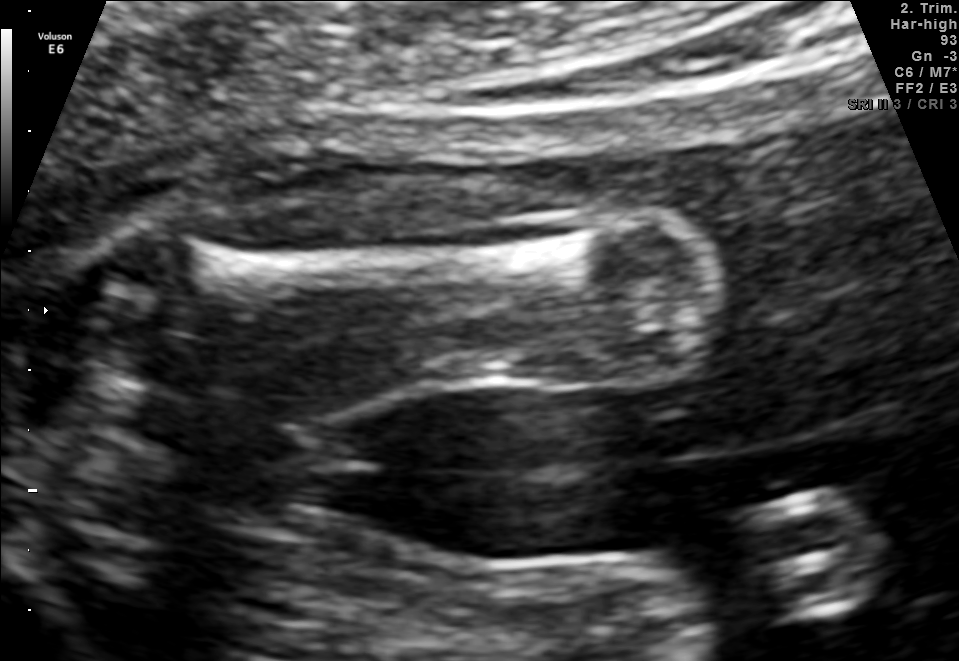
Classify this ultrasound image as one of these — fetal abdomen, fetal brain, fetal femur, fetal thorax, maternal cervix, or other. If it's fetal brain and one of the three standard brain planes (trans-thalamic, trans-cerebellum, trans-ventricular), name which.

Fetal femur